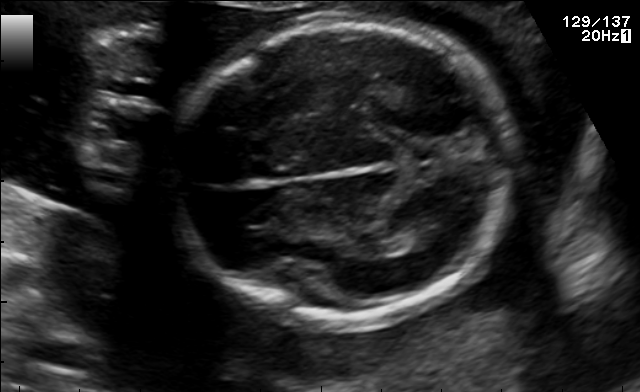
Fetal brain, trans-thalamic plane. Where is the lateral ventricle?

Lateral ventricle bounding box: [395,218,449,254]